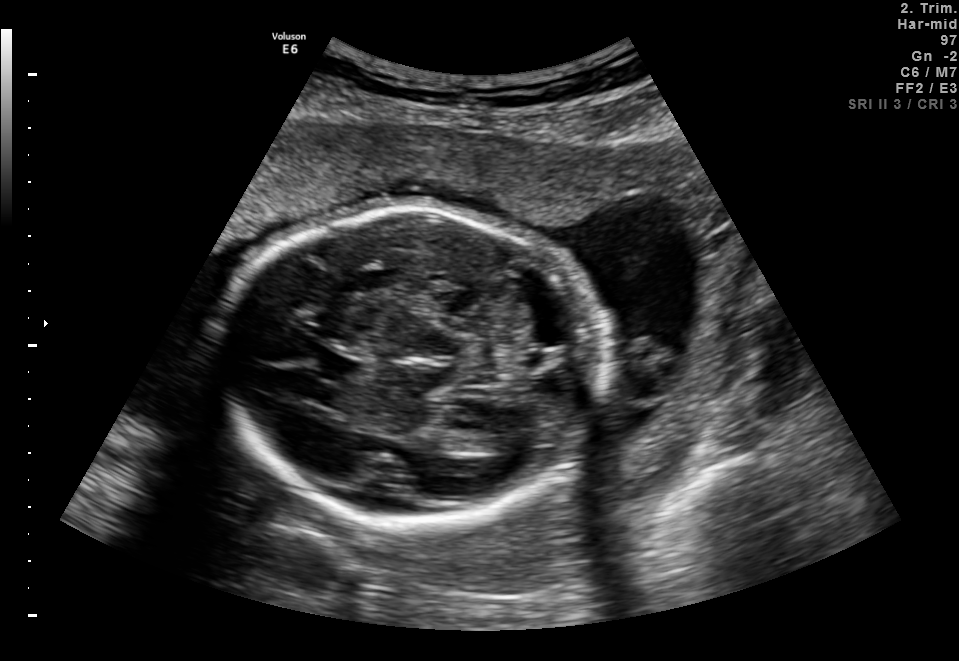
Fetal brain, trans-thalamic plane. Give [x1,y1,x2,y2] bounding boxes for each visible structure among: fetal head, CSP, LV.

Head: [223,208,600,523]
CSP: [309,347,364,387]
Lateral ventricle: [474,423,527,455]